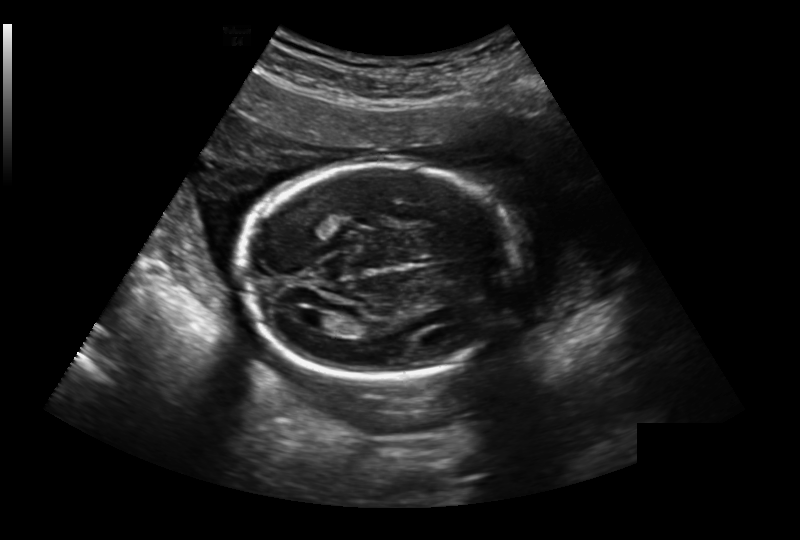
In this fetal head ultrasound, give the bounding box of the fetal head. Image width: 188.5 mm.

[240,163,520,378]